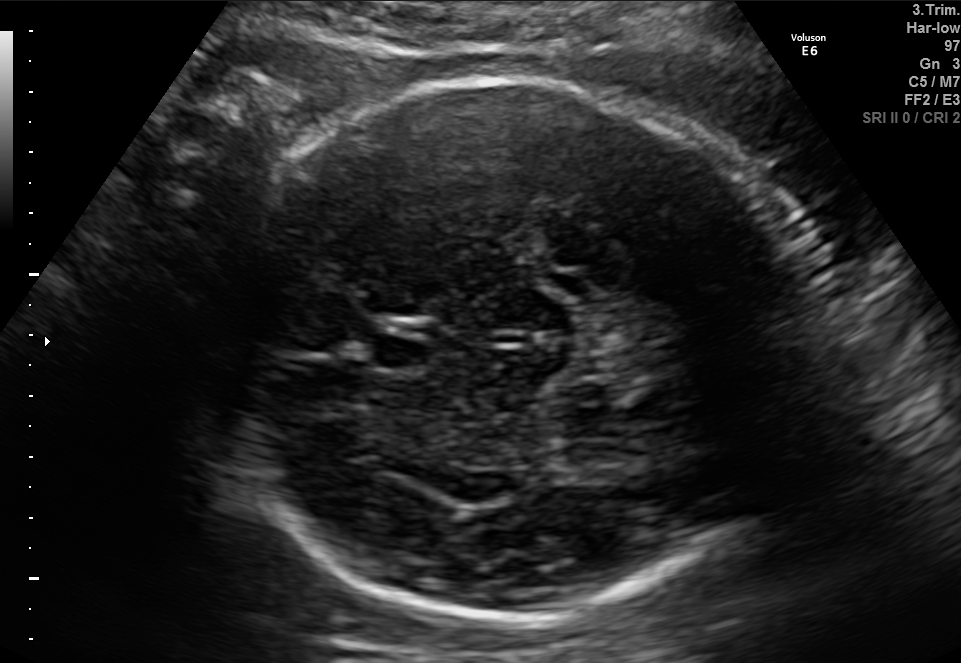
In this fetal brain, trans-thalamic plane, give the bounding box of the cavum septum pellucidum.

[373,334,433,371]